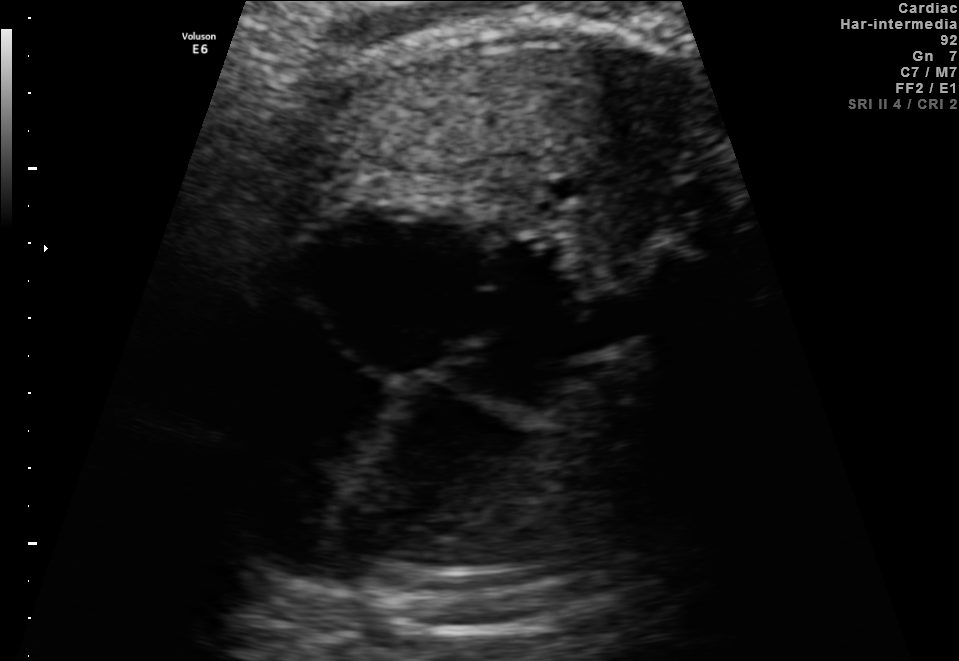
Which standard ultrasound plane is shown: fetal abdomen, fetal brain, fetal femur, fetal thorax, maternal cervix, or other? If it's fetal brain and one of the three standard brain planes (trans-thalamic, trans-cerebellum, trans-ventricular), name which.

Fetal thorax